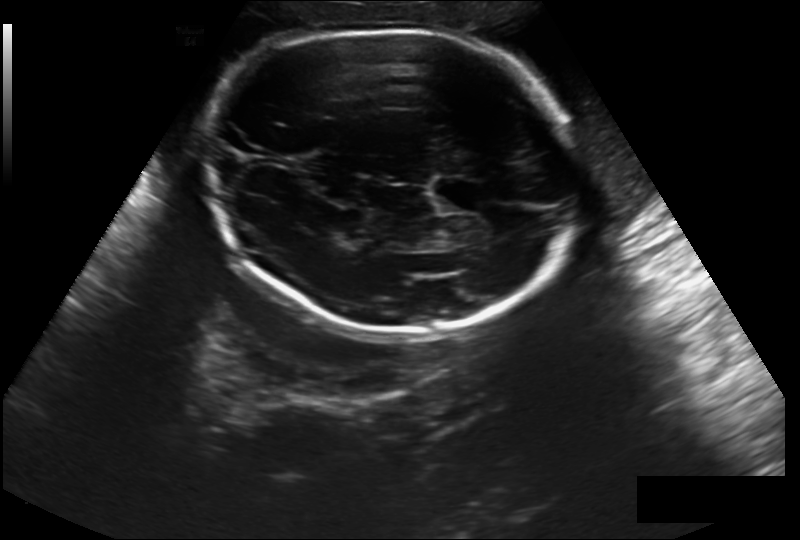
From this fetal ultrasound, estimate the head circumference (image width 195.6 mm).

Head circumference: 269.8 mm.